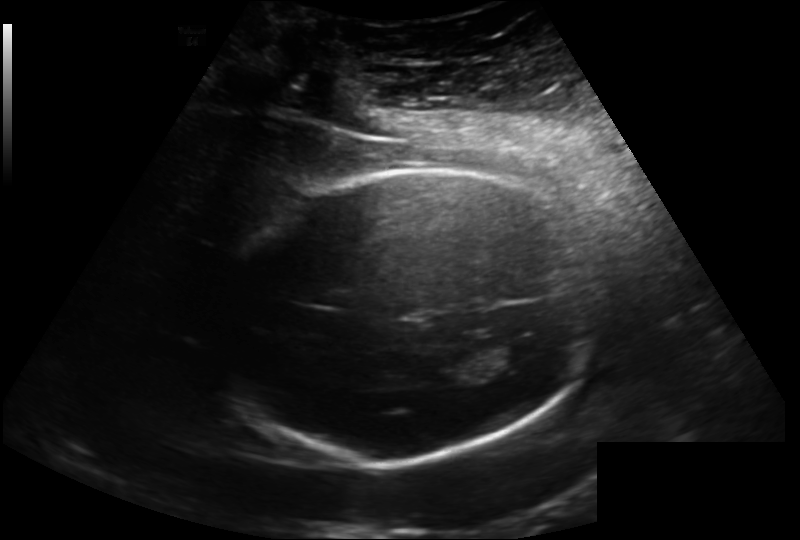
Fetal head ultrasound. Image width: 161.6 mm. Where is the fetal head?

Head bounding box: [208,171,606,461]